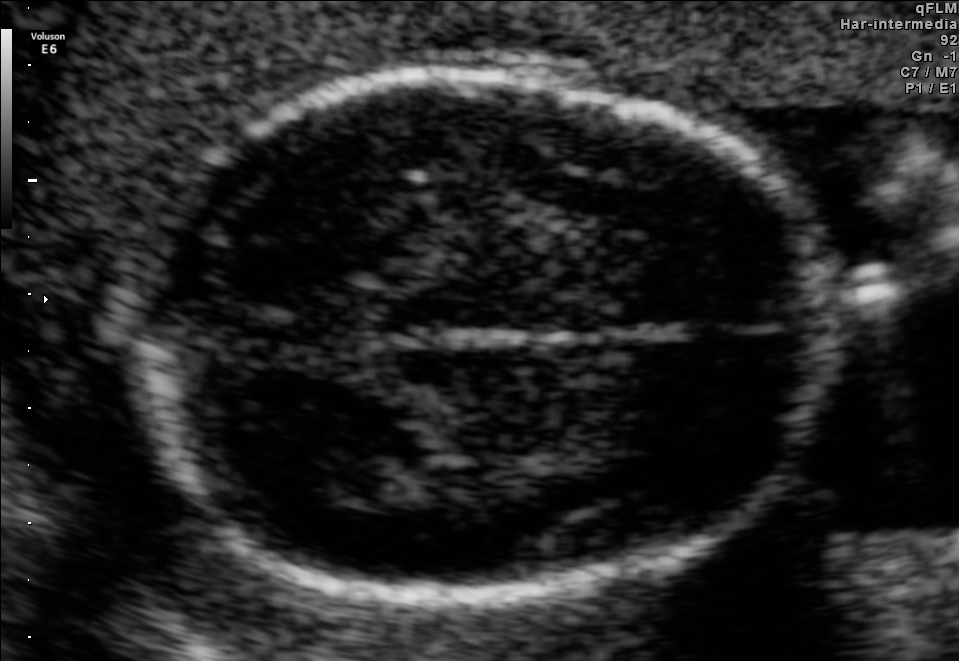
Fetal brain, trans-thalamic plane. Where is the fetal head?

Head bounding box: [165,70,822,591]